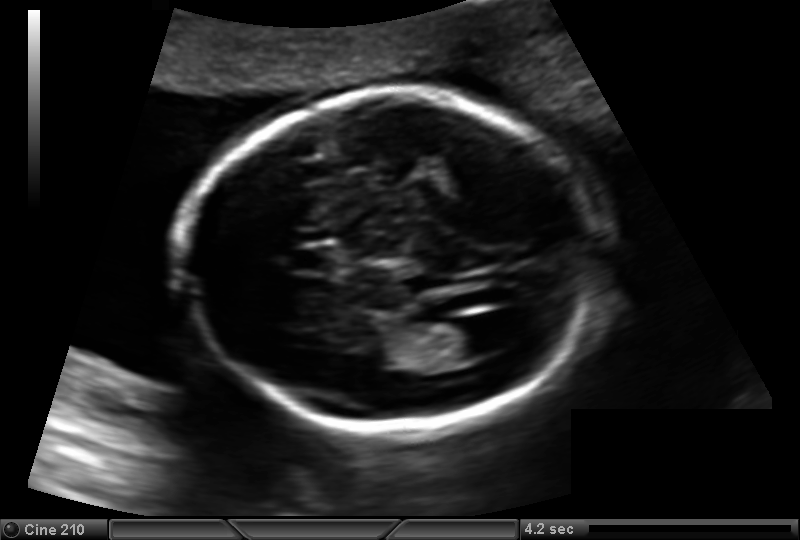
Fetal head ultrasound. Image width: 109.7 mm. Give [x1,y1,x2,y2] bounding boxes for each visible structure among: fetal head, CSP, LV.

Head: [186,90,599,431]
CSP: [292,246,334,273]
Lateral ventricle: [426,314,504,366]